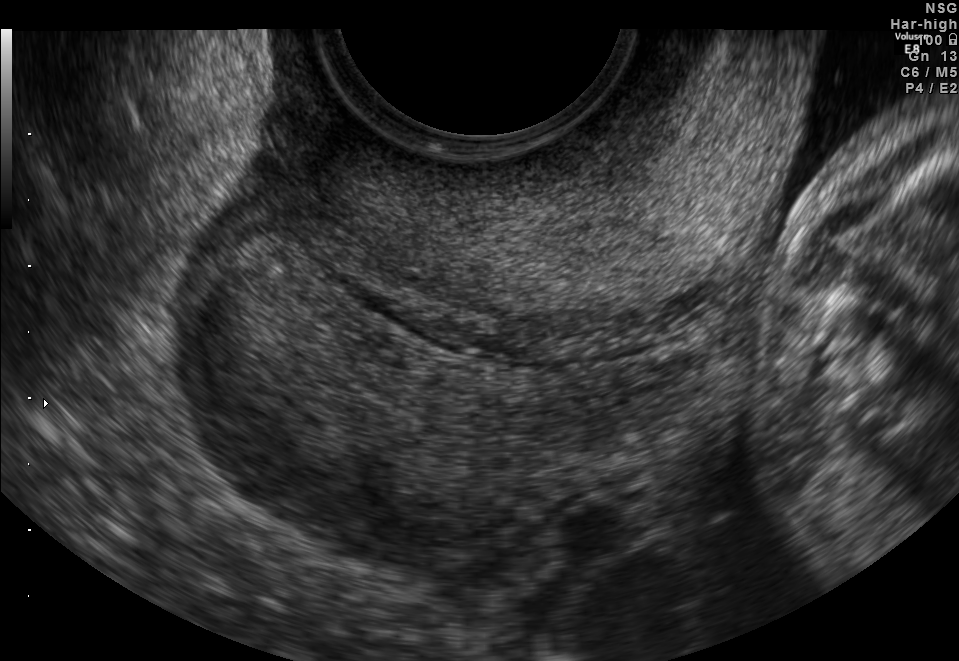
Which standard ultrasound plane is shown: fetal abdomen, fetal brain, fetal femur, fetal thorax, maternal cervix, or other? If it's fetal brain and one of the three standard brain planes (trans-thalamic, trans-cerebellum, trans-ventricular), name which.

Maternal cervix